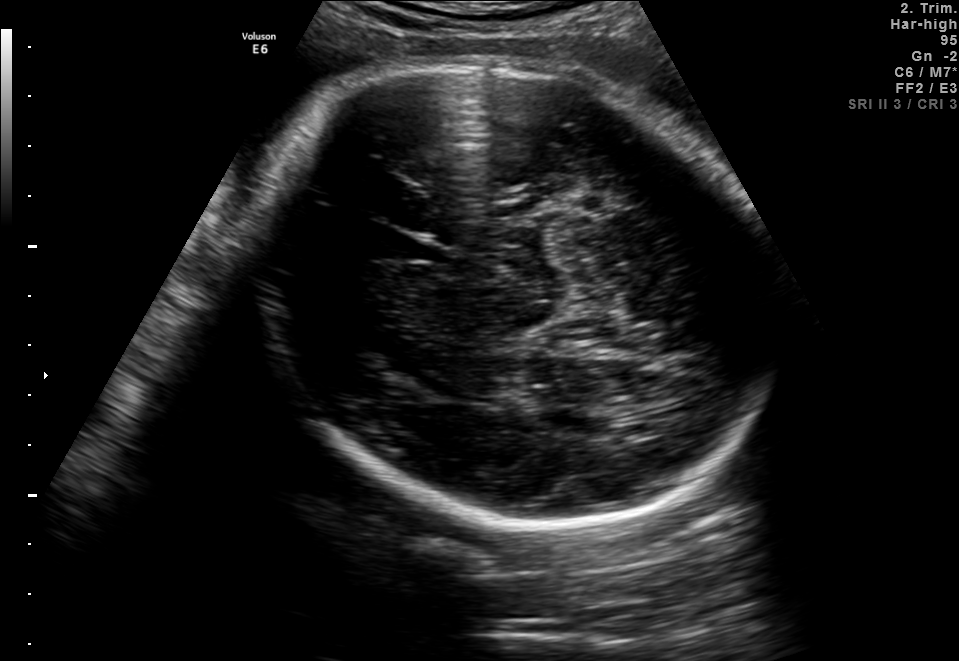
In this fetal brain, trans-thalamic plane, give bounding boxes for the head outline, cavum septum pellucidum (CSP), and lateral ventricle (LV), where visible.

Head: [240,57,771,530]